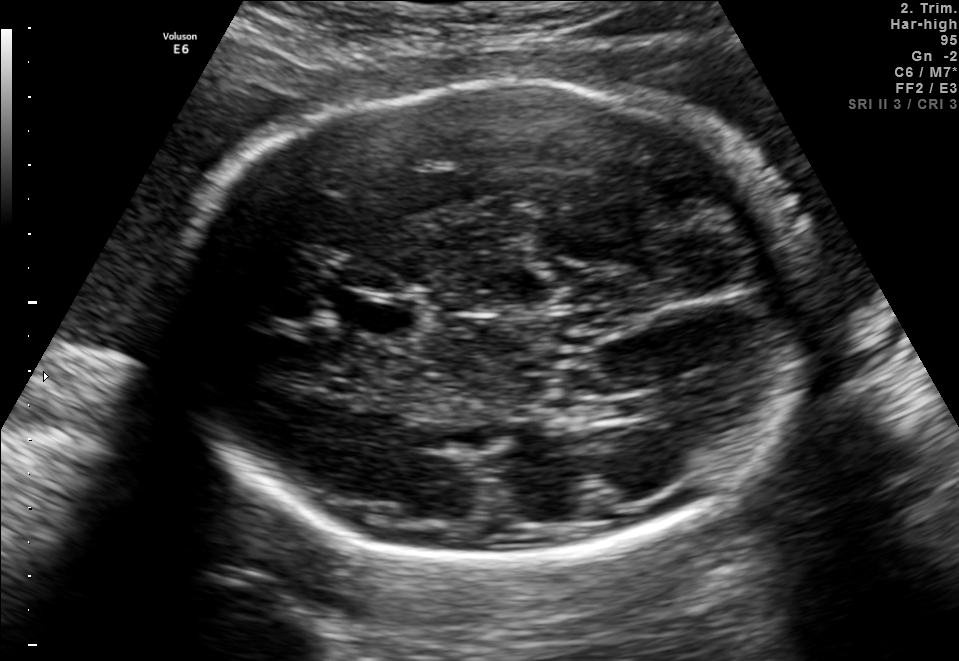
Fetal brain, trans-thalamic plane. Locate the fetal head.

Head: [170,80,819,559]